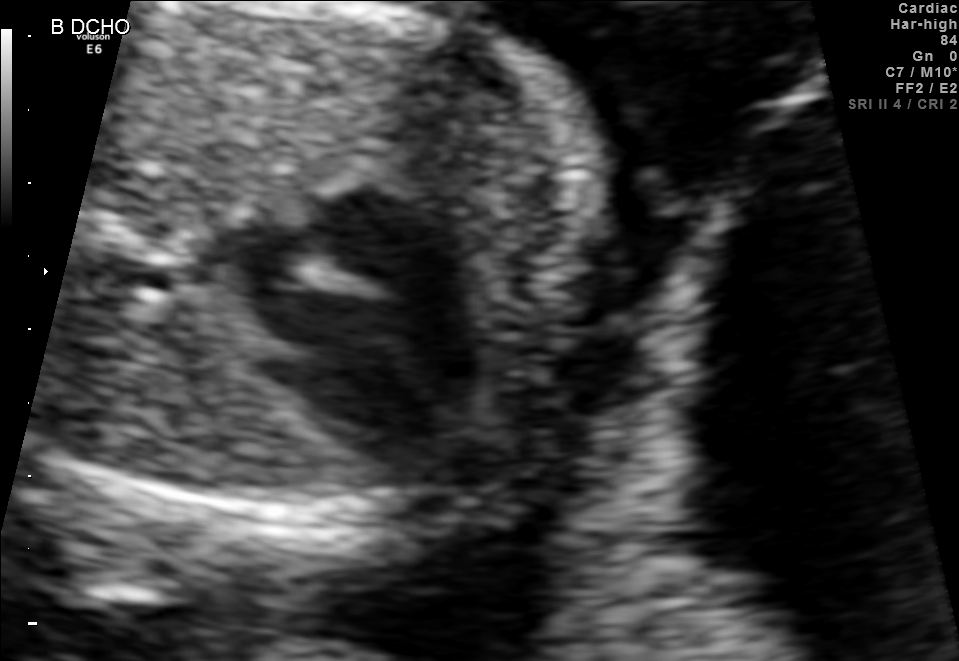
This is a 2D ultrasound frame. Does it show fetal abdomen, fetal brain, fetal femur, fetal thorax, maternal cervix, or other? If it's fetal brain and one of the three standard brain planes (trans-thalamic, trans-cerebellum, trans-ventricular), name which.

Fetal thorax